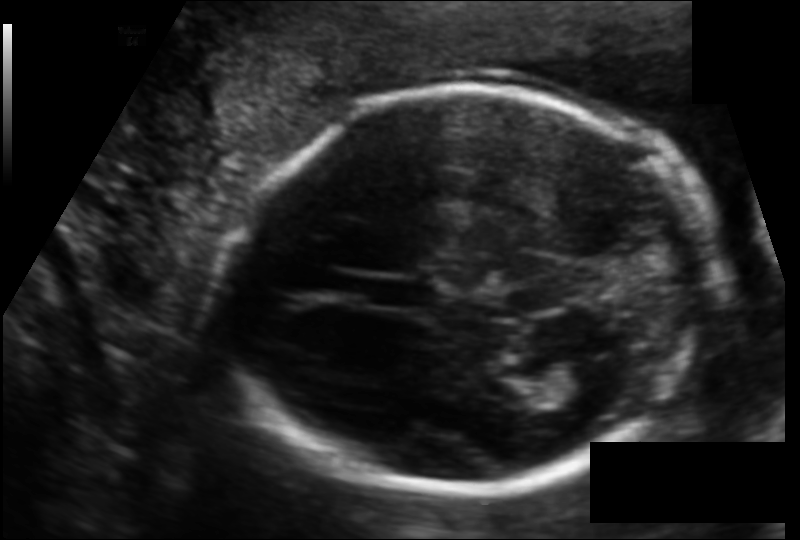
In this fetal head ultrasound, give bounding boxes for the head outline, cavum septum pellucidum (CSP), and lateral ventricle (LV), where visible. Image width: 95.3 mm.

Head: [232,83,717,491]
CSP: [370,277,434,308]
Lateral ventricle: [527,347,624,417]